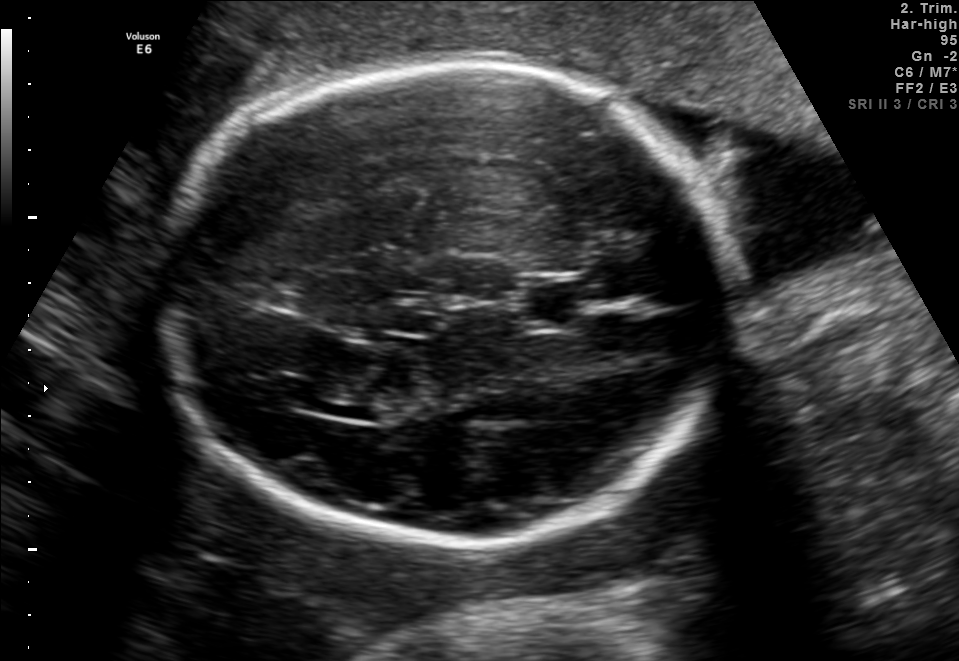
Fetal brain, trans-thalamic plane. Locate the lateral ventricle.

Lateral ventricle: [281,377,386,423]